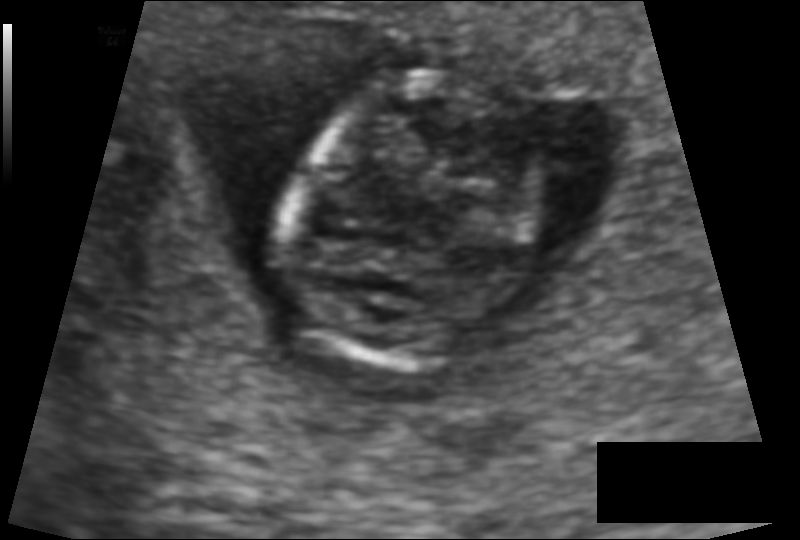
Measure the fetal head circumference shown in this ultrasound image. Image width: 72.8 mm.

Head circumference: 79.6 mm.